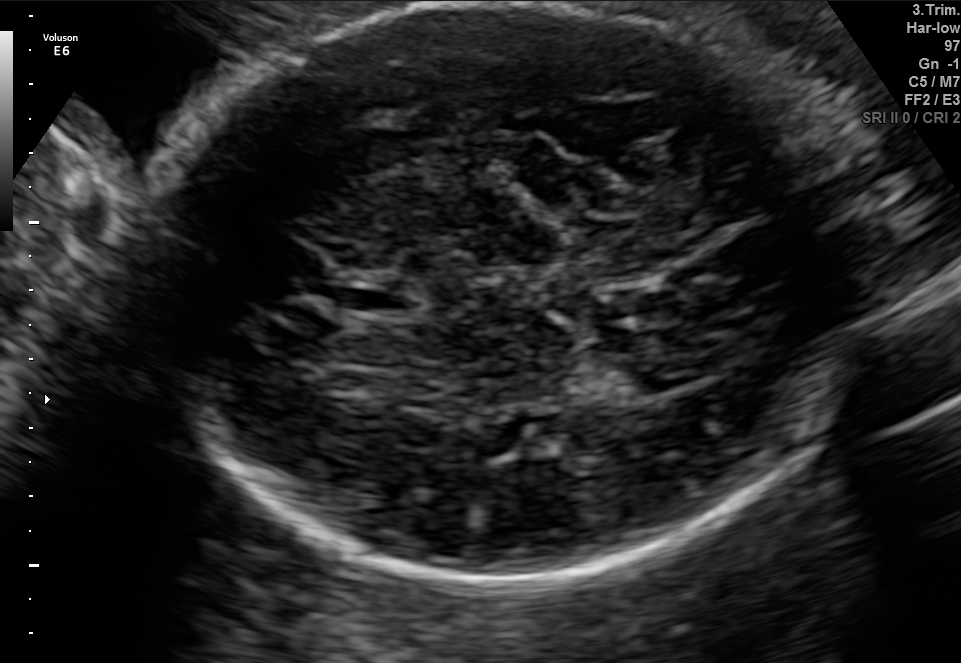
Fetal brain, trans-thalamic plane. Where is the fetal head?

Head bounding box: [130,6,875,583]